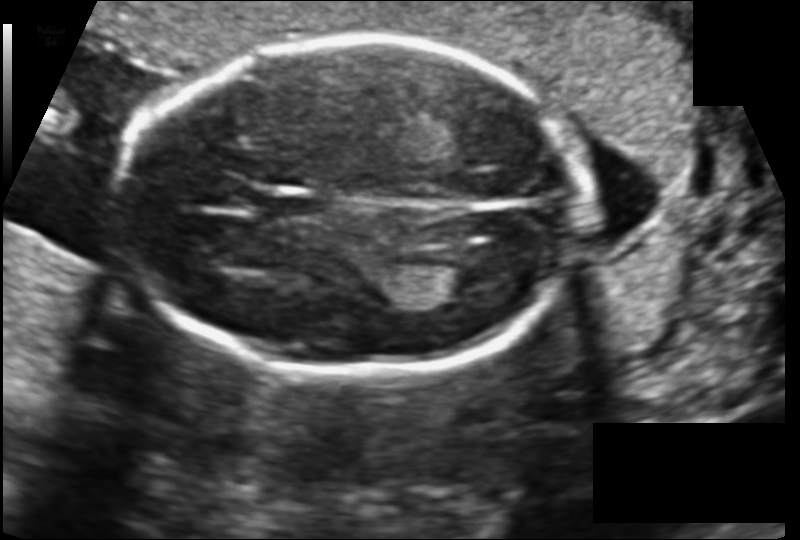
Measure the fetal head circumference shown in this ultrasound image. Image width: 102.7 mm.

Head circumference: 166.6 mm.